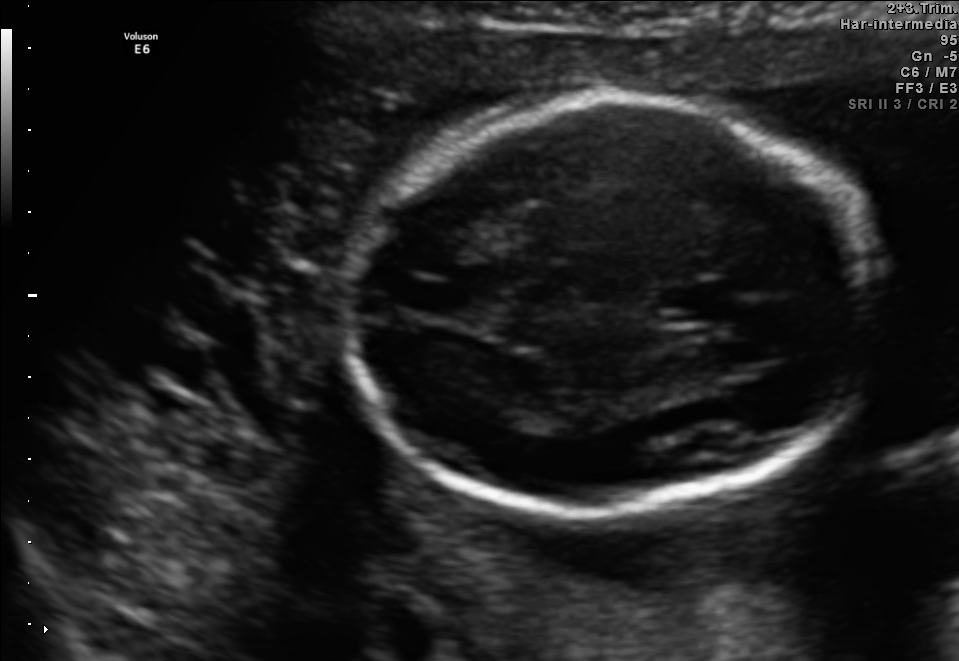
Fetal brain, trans-thalamic plane. Locate the cavum septum pellucidum.

CSP: [660,280,730,324]